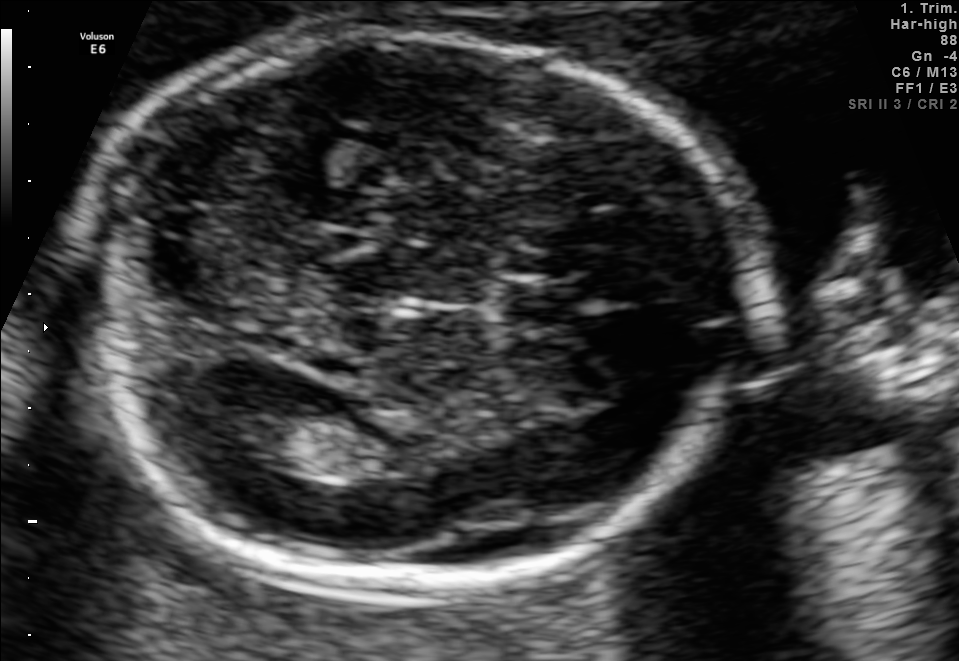
Fetal brain, trans-ventricular plane. Locate the fetal head and, if visible, the cavum septum pellucidum (CSP) and lateral ventricle (LV). Give bounding boxes as [x1,y1,x2,y2].

Head: [63,25,766,604]
CSP: [508,285,595,324]
Lateral ventricle: [216,389,324,473]